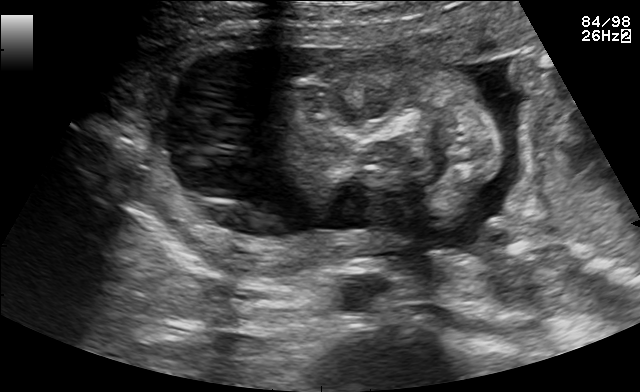
Identify the standard plane in this ultrasound image: fetal abdomen, fetal brain, fetal femur, fetal thorax, maternal cervix, or other. If it's fetal brain and one of the three standard brain planes (trans-thalamic, trans-cerebellum, trans-ventricular), name which.

Other